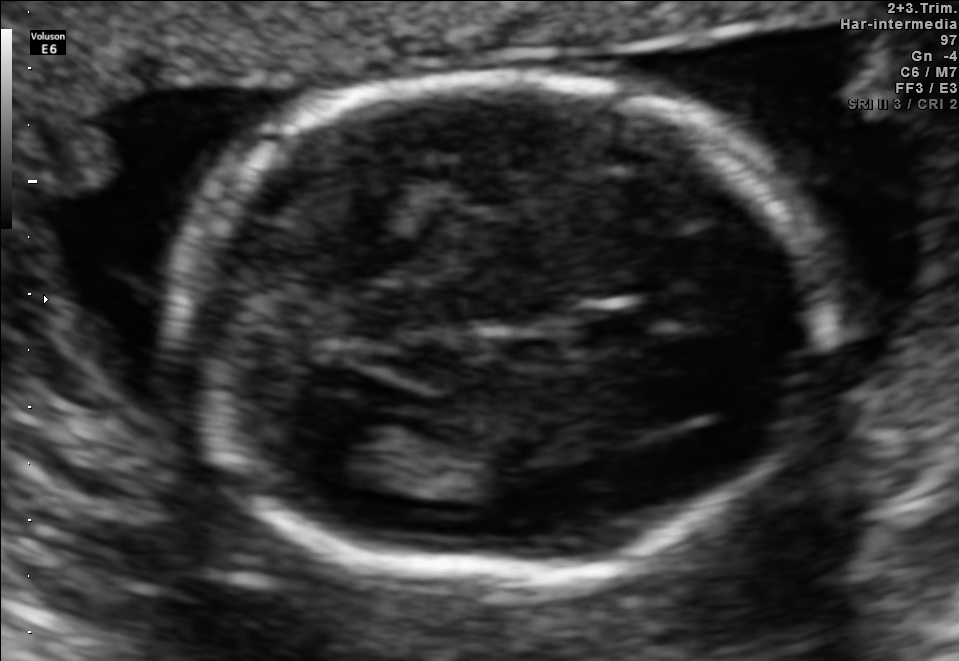
Fetal brain, trans-thalamic plane. Where is the fetal head?

Head bounding box: [171,74,838,577]